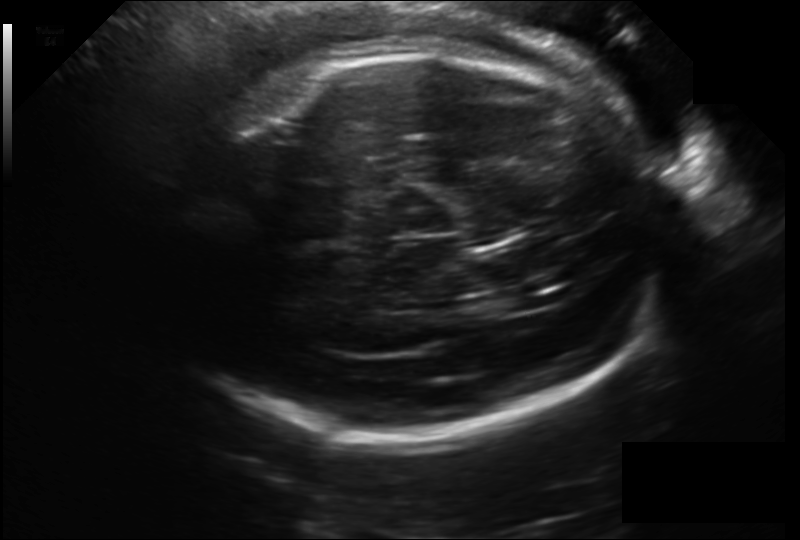
In this fetal head ultrasound, give the bounding box of the fetal head. Image width: 162.0 mm.

[149,47,669,438]